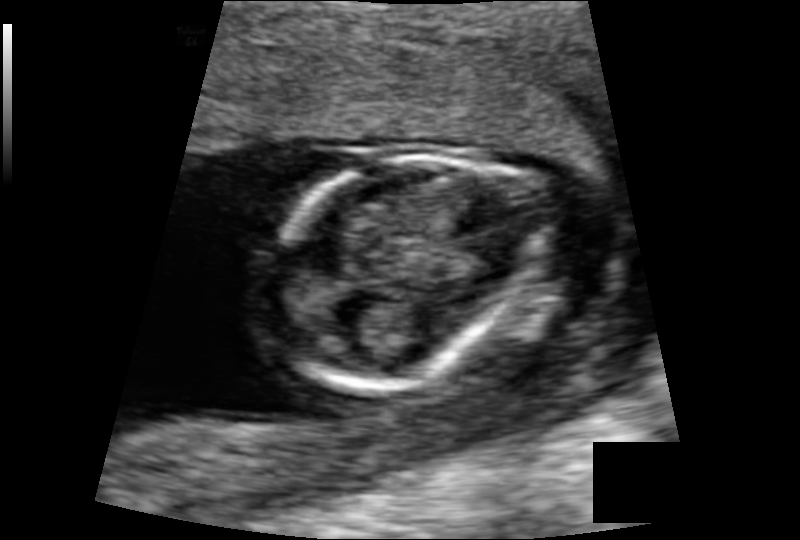
Measure the fetal head circumference shown in this ultrasound image. Image width: 82.7 mm.

Head circumference: 84.2 mm.